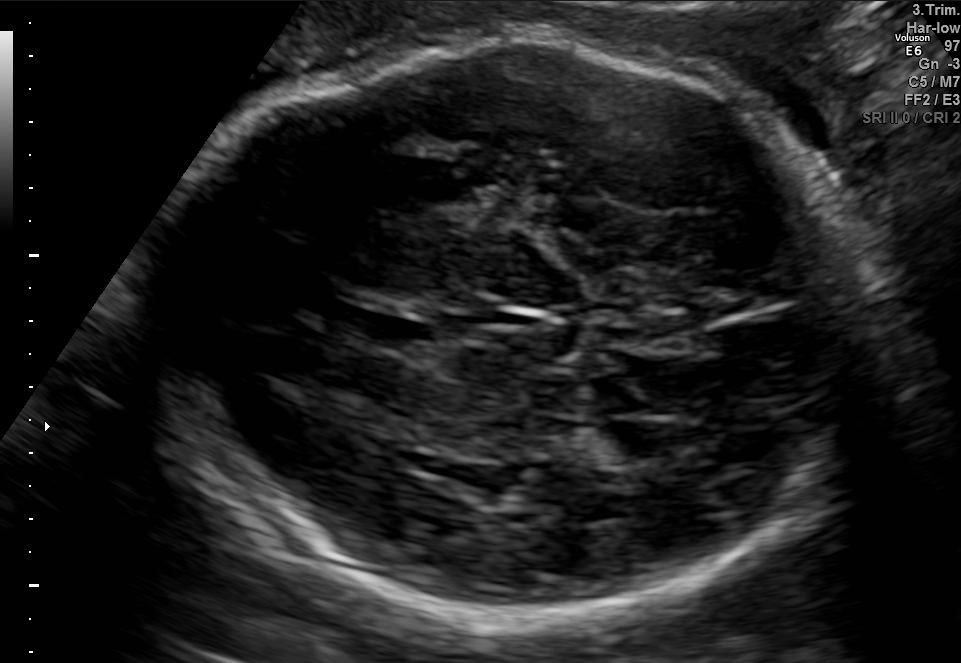
In this fetal brain, trans-ventricular plane, give bounding boxes for the head outline, cavum septum pellucidum (CSP), and lateral ventricle (LV), where visible.

Head: [148,38,887,625]